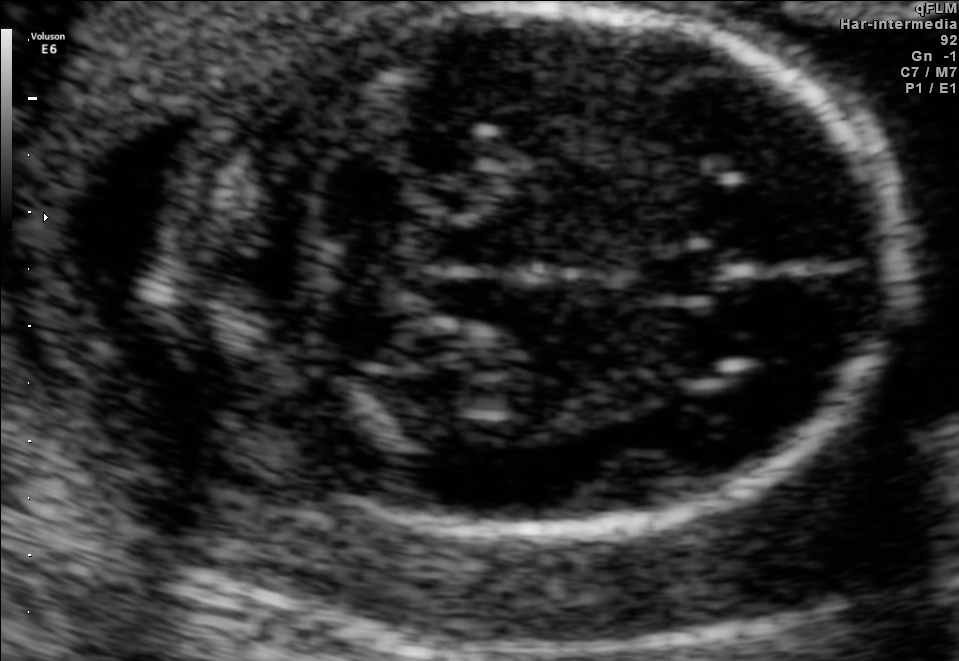
Fetal brain, trans-cerebellum plane. Where is the fetal head?

Head bounding box: [175,6,896,531]